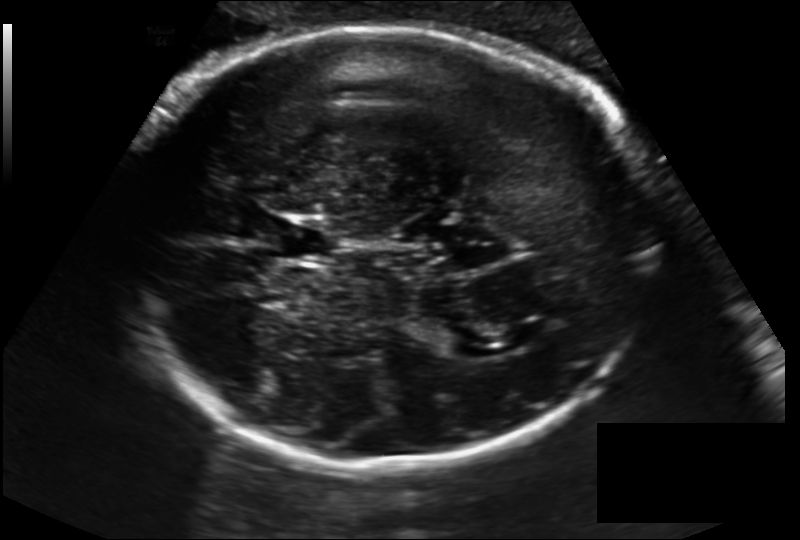
Measure the fetal head circumference shown in this ultrasound image. Image width: 155.1 mm.

Head circumference: 300.0 mm.